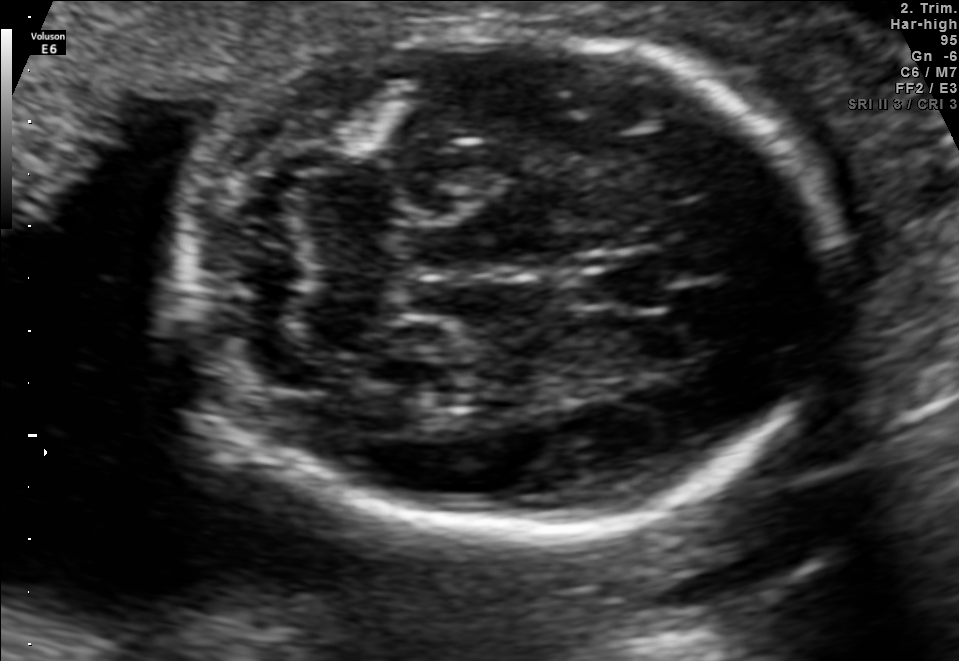
Fetal brain, trans-cerebellum plane. Where is the cavum septum pellucidum?

CSP bounding box: [584,261,677,316]